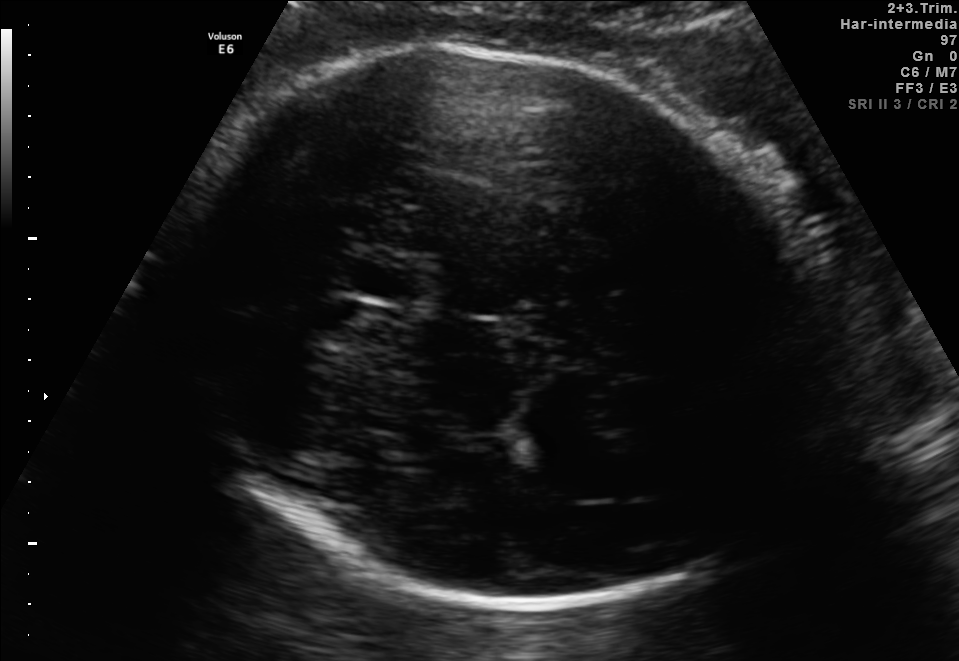
Fetal brain, trans-thalamic plane. Locate the cavum septum pellucidum.

CSP: [350,257,417,304]